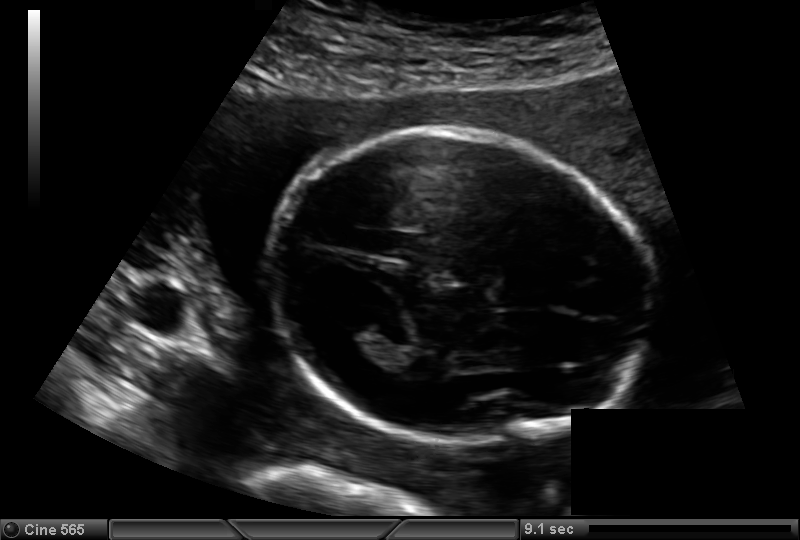
Estimate the fetal head circumference from this 2D ultrasound. Image width: 113.5 mm.

Head circumference: 160.4 mm.